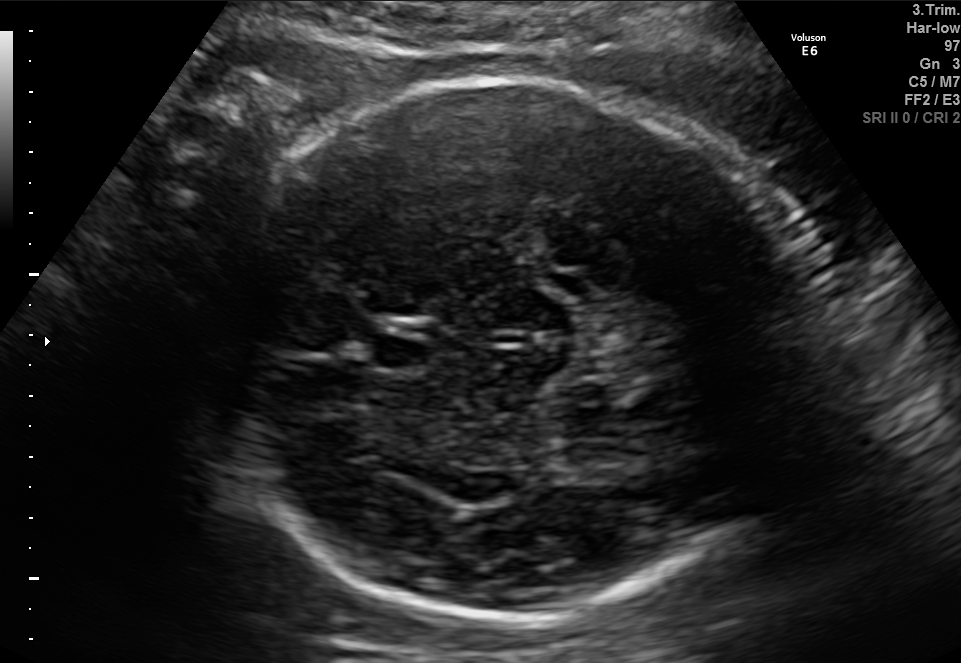
In this fetal brain, trans-thalamic plane, give bounding boxes for the head outline, cavum septum pellucidum (CSP), and lateral ventricle (LV), where visible.

Head: [192,76,809,619]
CSP: [373,334,433,371]